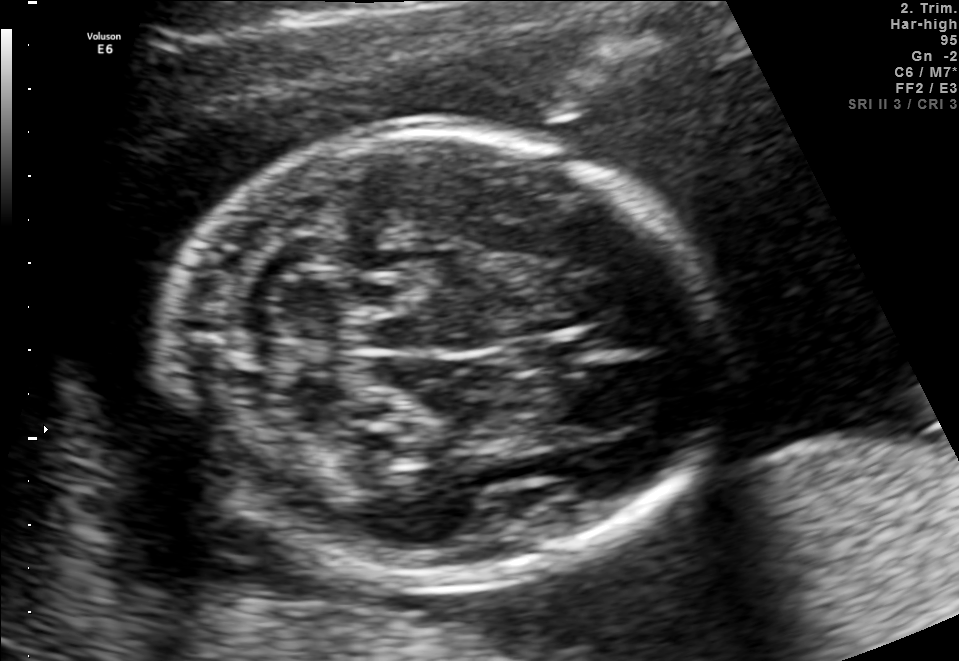
In this fetal brain, trans-cerebellum plane, give the bounding box of the fetal head.

[174,124,723,579]